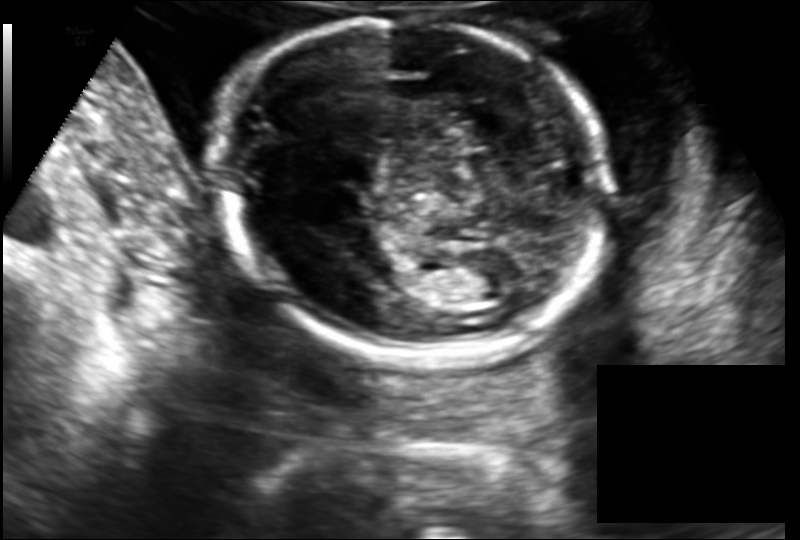
Estimate the fetal head circumference from this 2D ultrasound.

Head circumference: 175.4 mm (image width 119.1 mm).